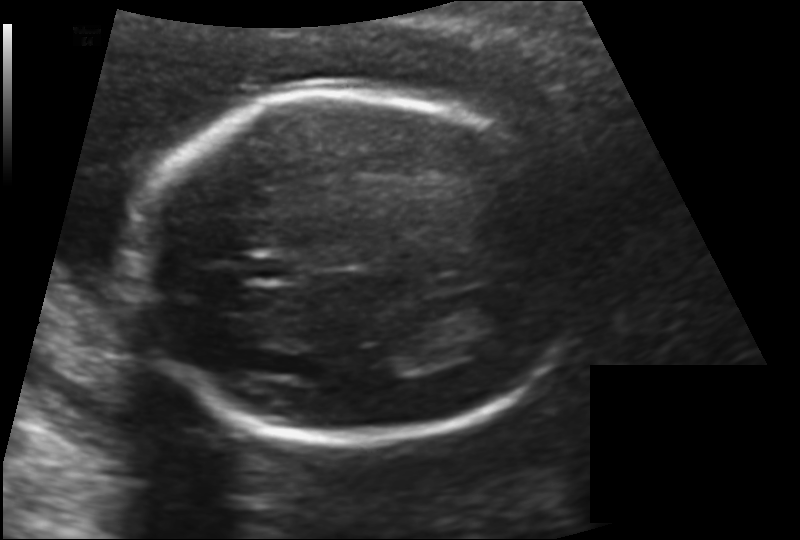
Fetal head ultrasound. Image width: 113.8 mm. Give [x1,y1,x2,y2] bounding boxes for each visible structure among: fetal head, CSP, LV.

Head: [133,92,588,440]
CSP: [244,254,294,282]